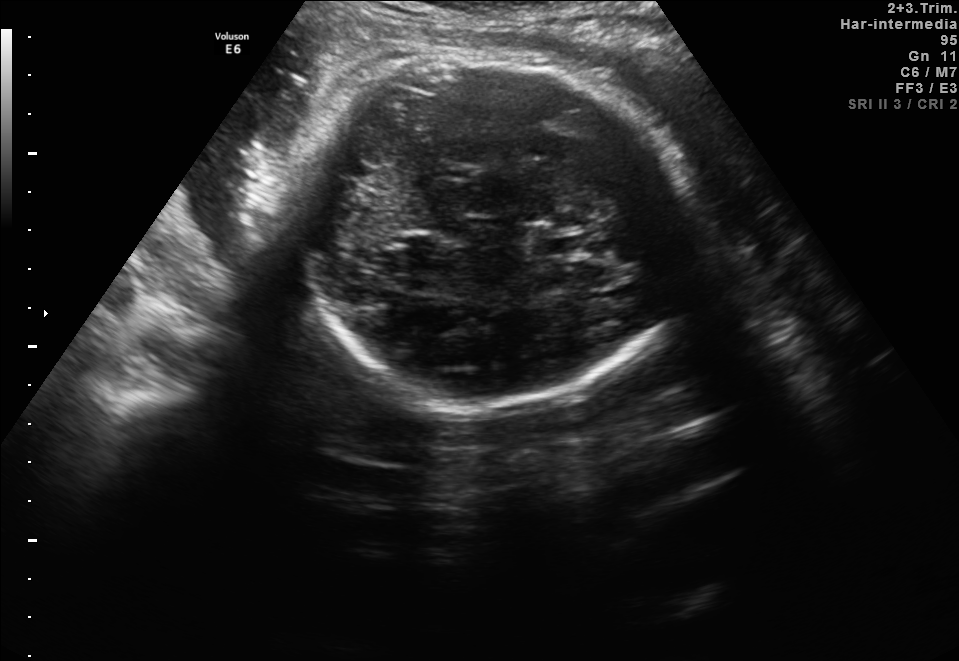
Fetal brain, trans-thalamic plane. Locate the cavum septum pellucidum.

CSP: [532,233,590,257]